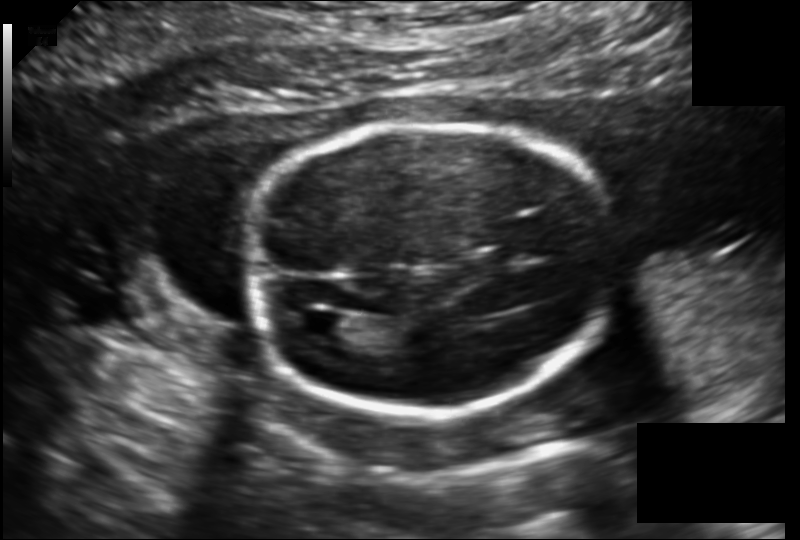
From this fetal ultrasound, estimate the head circumference (image width 119.0 mm).

Head circumference: 159.9 mm.